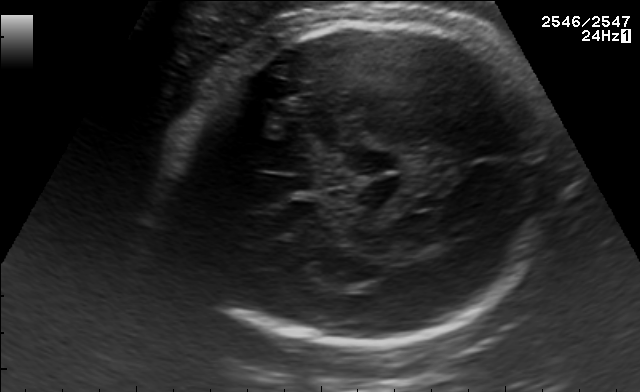
Classify this ultrasound image as one of these — fetal abdomen, fetal brain, fetal femur, fetal thorax, maternal cervix, or other. If it's fetal brain and one of the three standard brain planes (trans-thalamic, trans-cerebellum, trans-ventricular), name which.

Fetal brain (trans-thalamic plane)